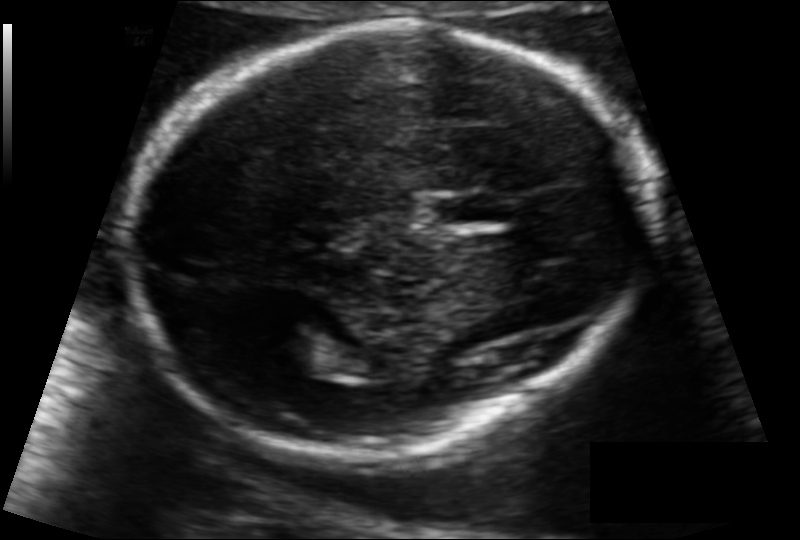
Fetal head ultrasound. Image width: 88.7 mm. Where is the fetal head?

Head bounding box: [125,22,647,453]